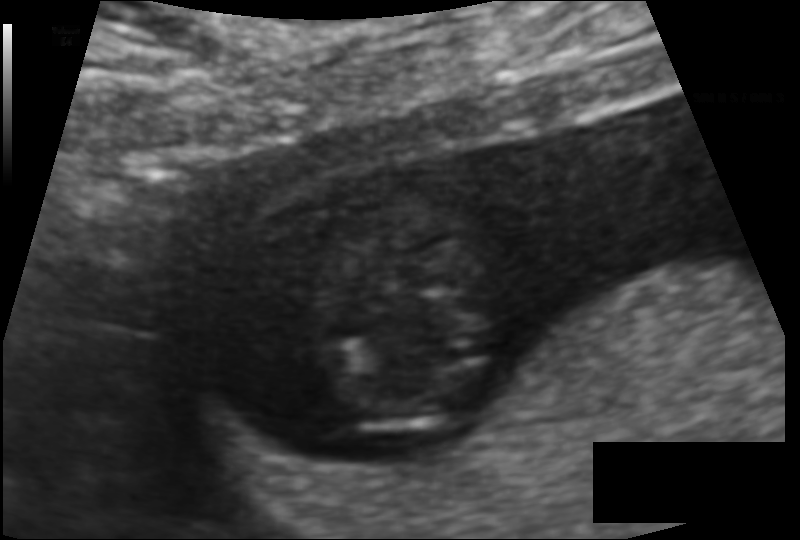
Fetal head ultrasound. Image width: 75.5 mm. Give [x1,y1,x2,y2] bounding boxes for each visible structure among: fetal head, CSP, LV.

Head: [308,199,504,435]